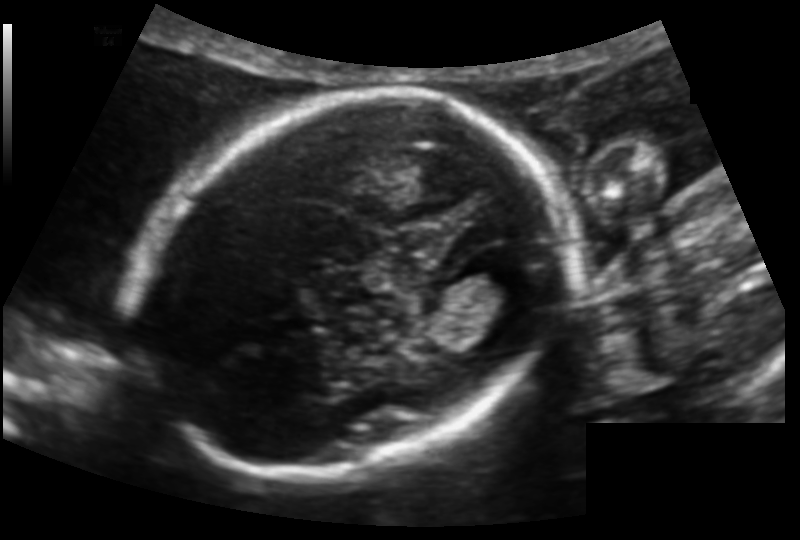
In this fetal head ultrasound, give bounding boxes for the head outline, cavum septum pellucidum (CSP), and lateral ventricle (LV), where visible. Image width: 98.5 mm.

Head: [137,94,556,477]
Lateral ventricle: [455,242,531,317]